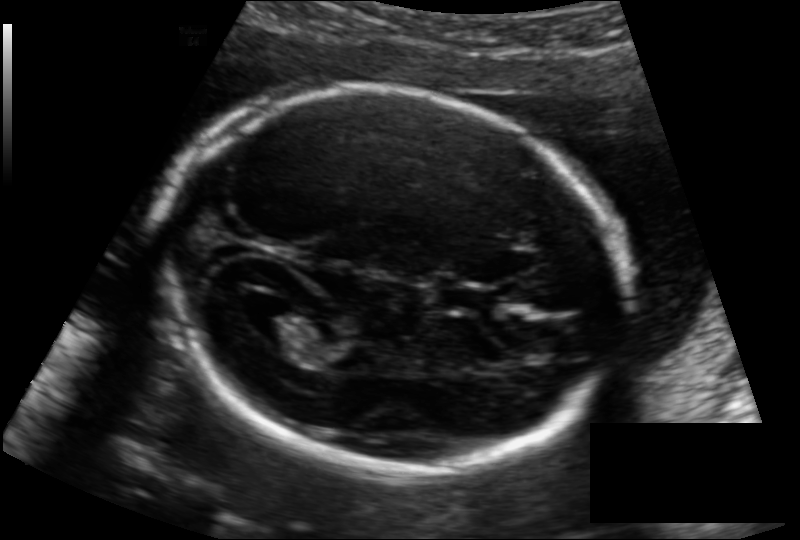
Fetal head ultrasound. Image width: 106.5 mm. Give [x1,y1,x2,y2] bounding boxes for each visible structure among: fetal head, CSP, LV.

Head: [162,89,625,472]
CSP: [439,283,499,315]
Lateral ventricle: [240,288,324,363]